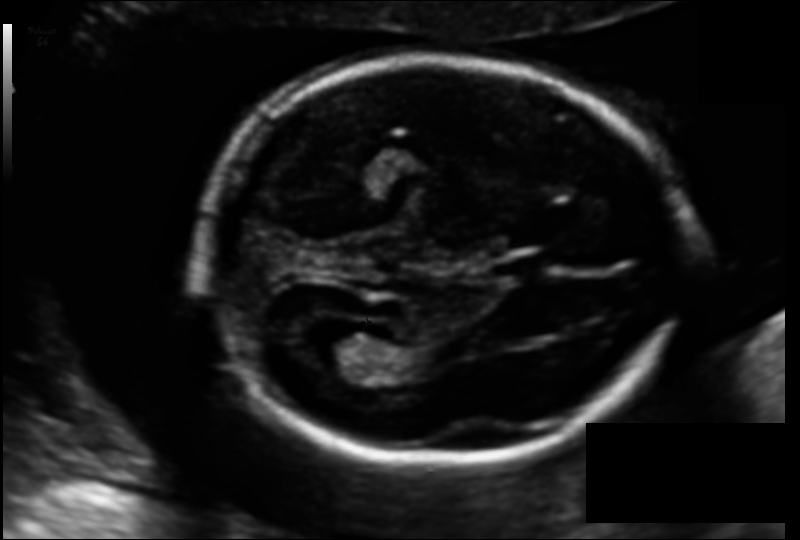
Fetal head ultrasound. Image width: 97.9 mm. Give [x1,y1,x2,y2] bounding boxes for each visible structure among: fetal head, CSP, LV.

Head: [198,60,687,464]
CSP: [492,251,548,286]
Lateral ventricle: [297,313,386,386]